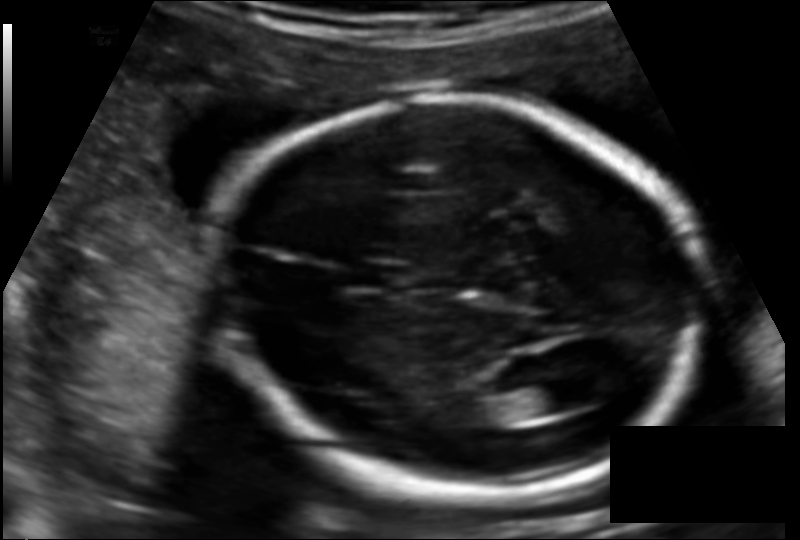
Fetal head ultrasound. Image width: 99.4 mm. Locate the fetal head and, if visible, the cavum septum pellucidum (CSP) and lateral ventricle (LV). Give bounding boxes as [x1,y1,x2,y2].

Head: [214,97,705,495]
CSP: [344,260,403,290]
Lateral ventricle: [501,375,579,424]